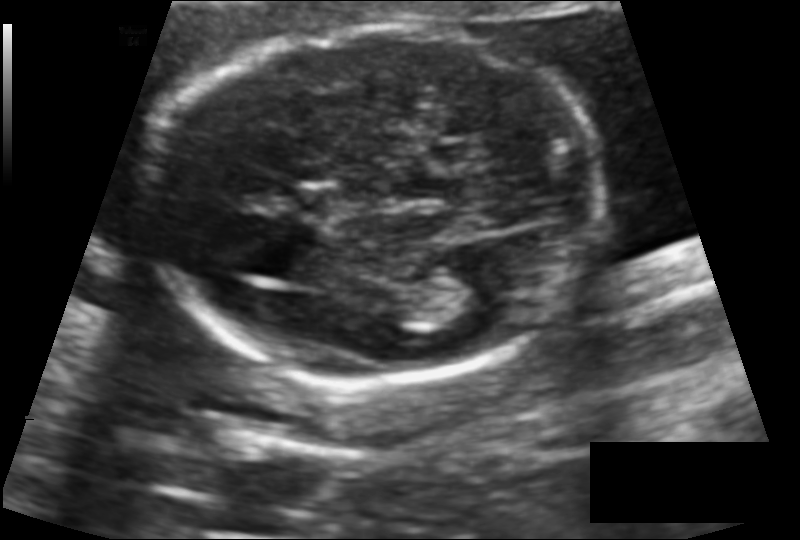
Measure the fetal head circumference shown in this ultrasound image. Image width: 94.4 mm.

Head circumference: 156.9 mm.